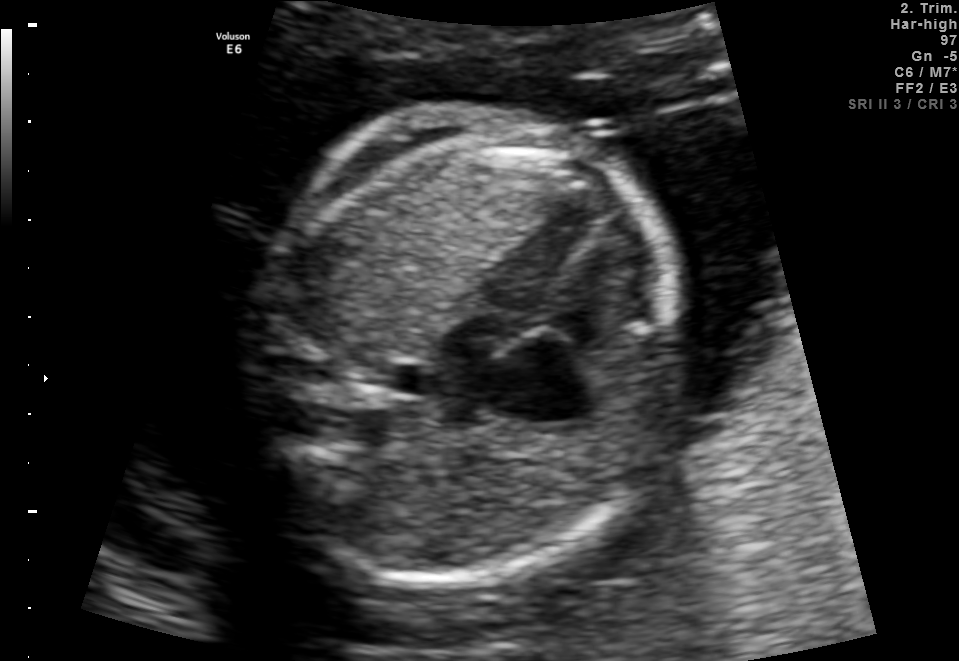
This is a 2D ultrasound frame. Does it show fetal abdomen, fetal brain, fetal femur, fetal thorax, maternal cervix, or other? If it's fetal brain and one of the three standard brain planes (trans-thalamic, trans-cerebellum, trans-ventricular), name which.

Fetal thorax